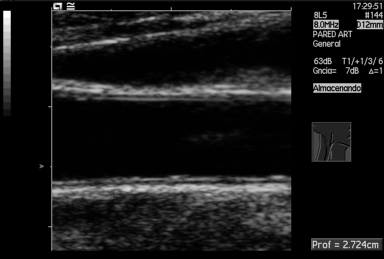
This is a 2D ultrasound frame. Does it show fetal abdomen, fetal brain, fetal femur, fetal thorax, maternal cervix, or other? If it's fetal brain and one of the three standard brain planes (trans-thalamic, trans-cerebellum, trans-ventricular), name which.

Other